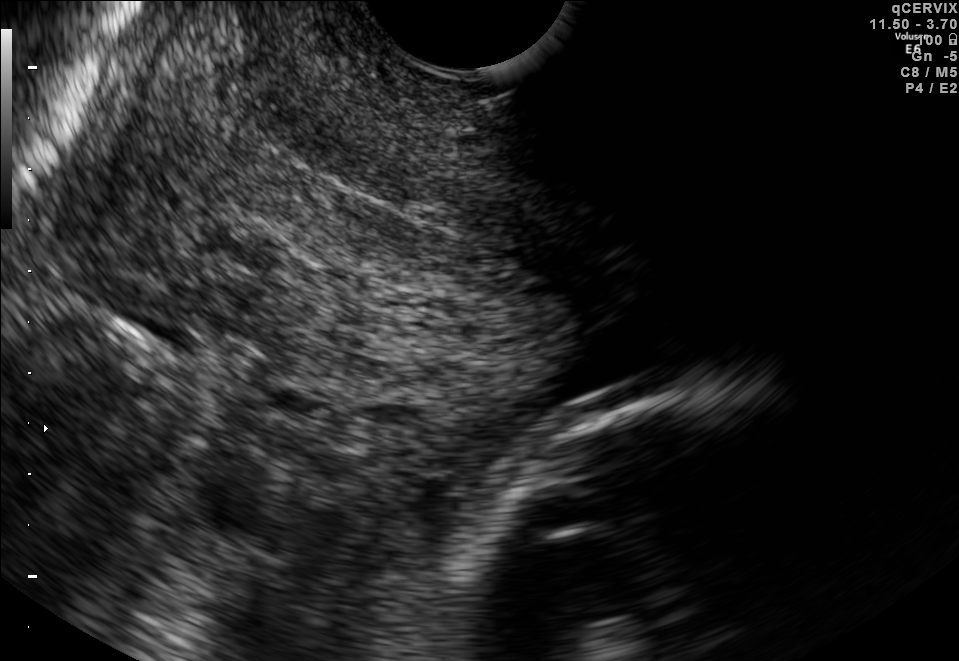
Classify this ultrasound image as one of these — fetal abdomen, fetal brain, fetal femur, fetal thorax, maternal cervix, or other. If it's fetal brain and one of the three standard brain planes (trans-thalamic, trans-cerebellum, trans-ventricular), name which.

Maternal cervix